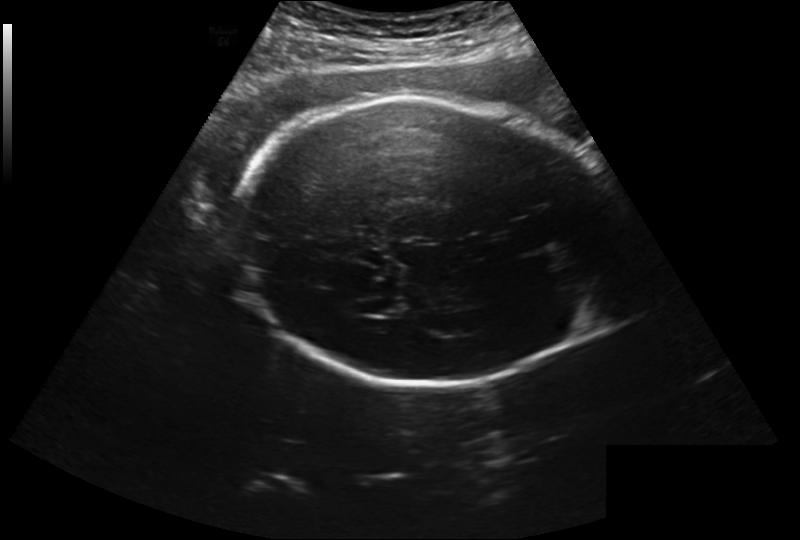
Fetal head ultrasound. Image width: 208.3 mm. Locate the fetal head.

Head: [233,97,614,387]